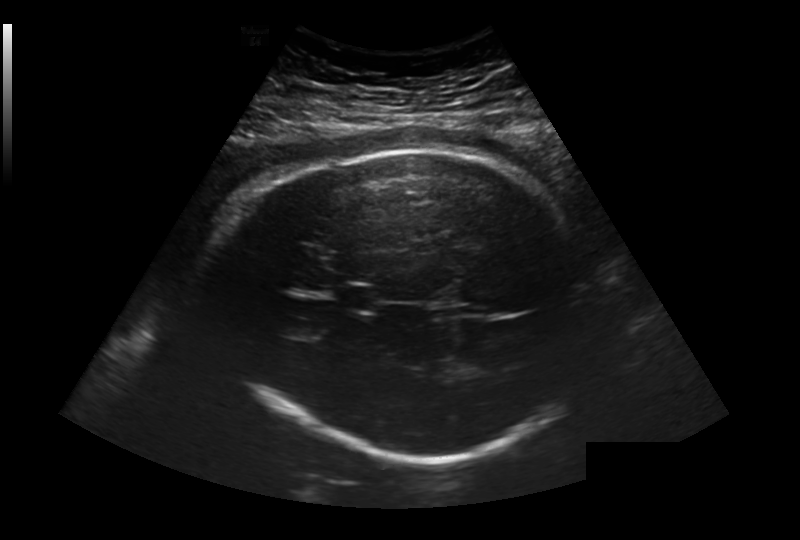
What is the fetal head circumference? Image width is 224.9 mm.

316.5 mm